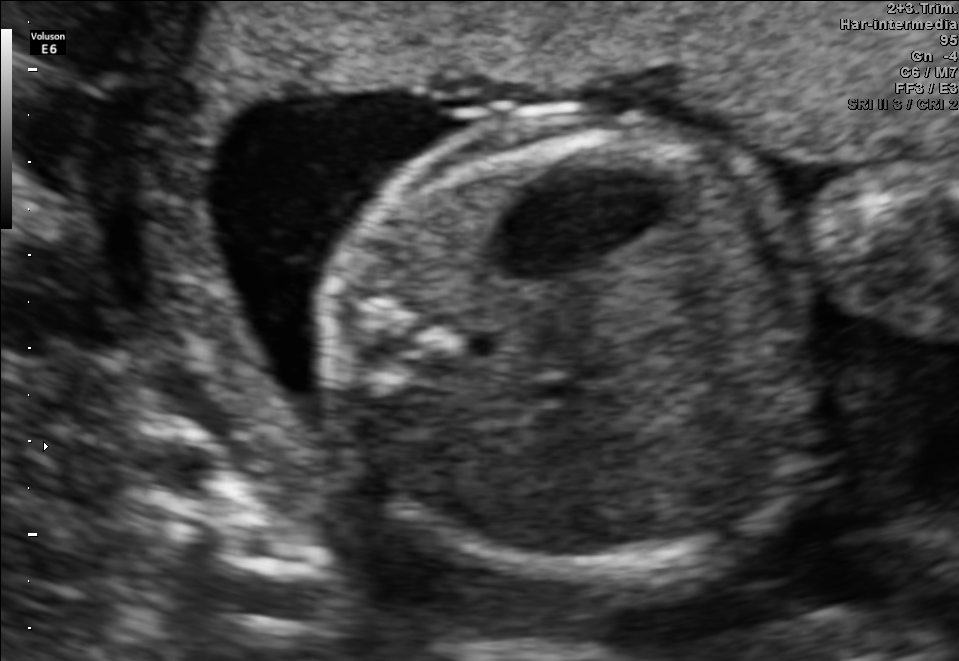
Classify this ultrasound image as one of these — fetal abdomen, fetal brain, fetal femur, fetal thorax, maternal cervix, or other. If it's fetal brain and one of the three standard brain planes (trans-thalamic, trans-cerebellum, trans-ventricular), name which.

Fetal abdomen